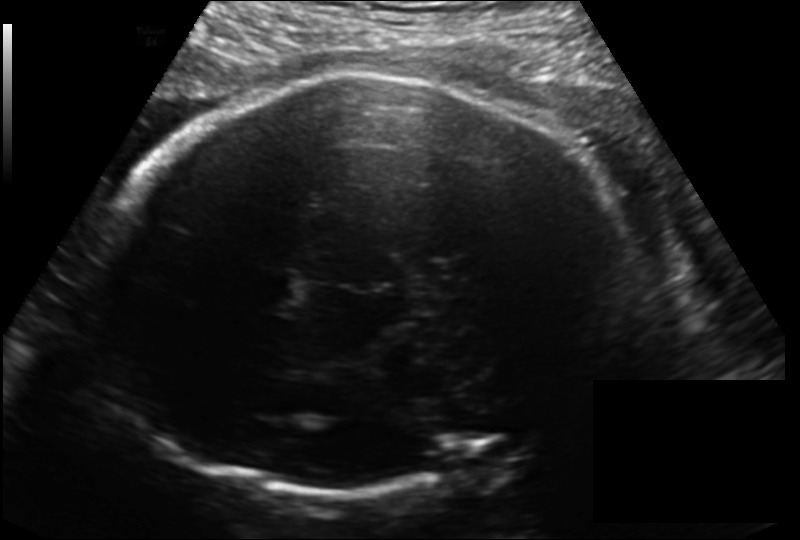
Fetal head ultrasound. Image width: 158.6 mm. Locate the fetal head and, if visible, the cavum septum pellucidum (CSP) and lateral ventricle (LV). Give bounding boxes as [x1,y1,x2,y2].

Head: [88,69,624,493]